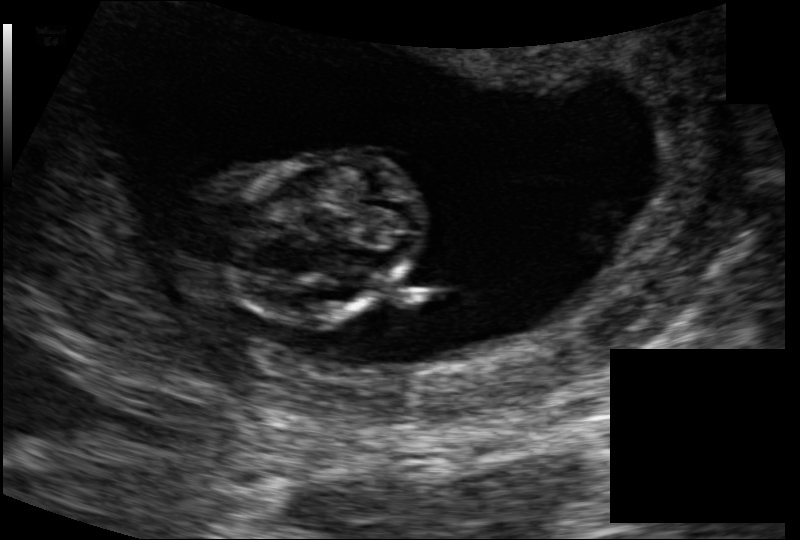
Fetal head ultrasound. Image width: 92.7 mm. Give [x1,y1,x2,y2] bounding boxes for each visible structure among: fetal head, CSP, LV.

Head: [221,148,425,325]